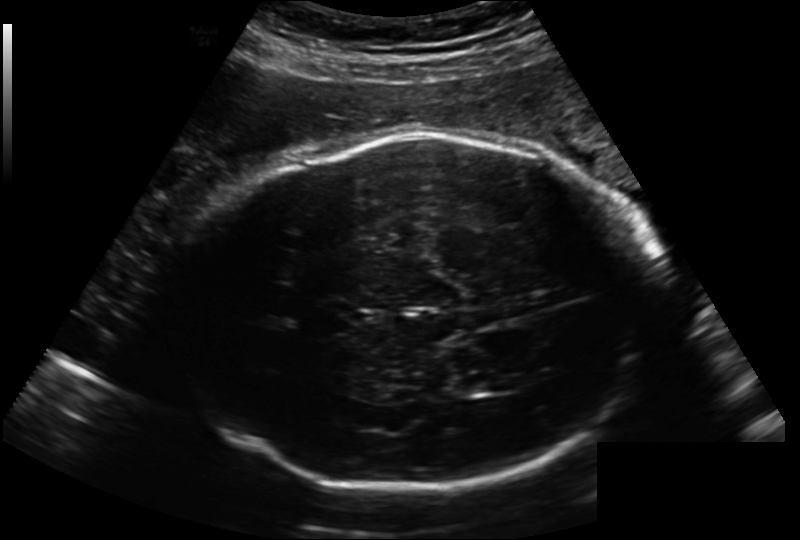
Estimate the fetal head circumference from this 2D ultrasound. Image width: 177.3 mm.

Head circumference: 299.8 mm.